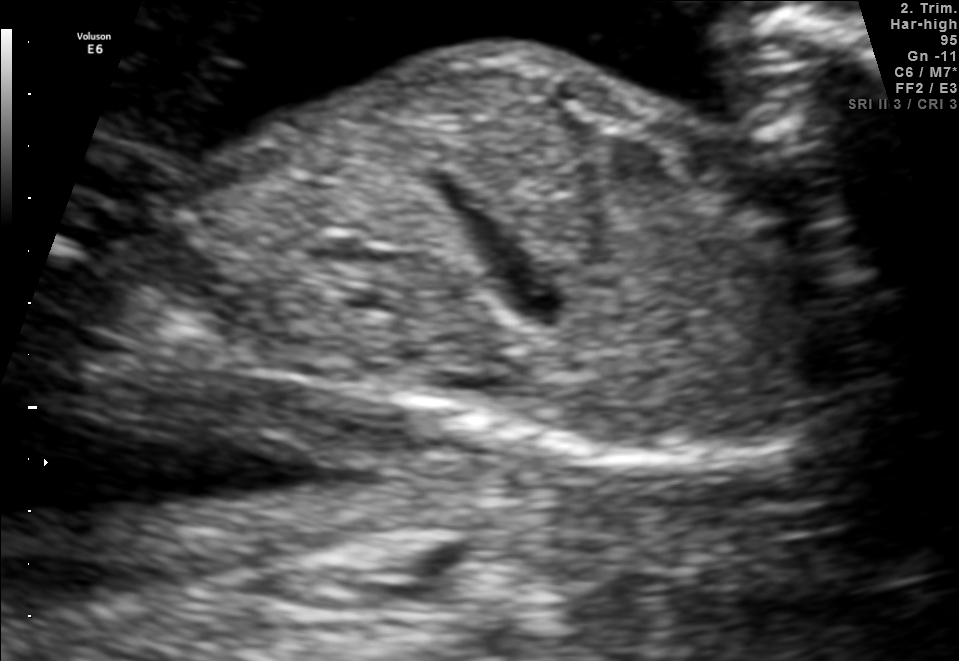
Which standard ultrasound plane is shown: fetal abdomen, fetal brain, fetal femur, fetal thorax, maternal cervix, or other? If it's fetal brain and one of the three standard brain planes (trans-thalamic, trans-cerebellum, trans-ventricular), name which.

Other